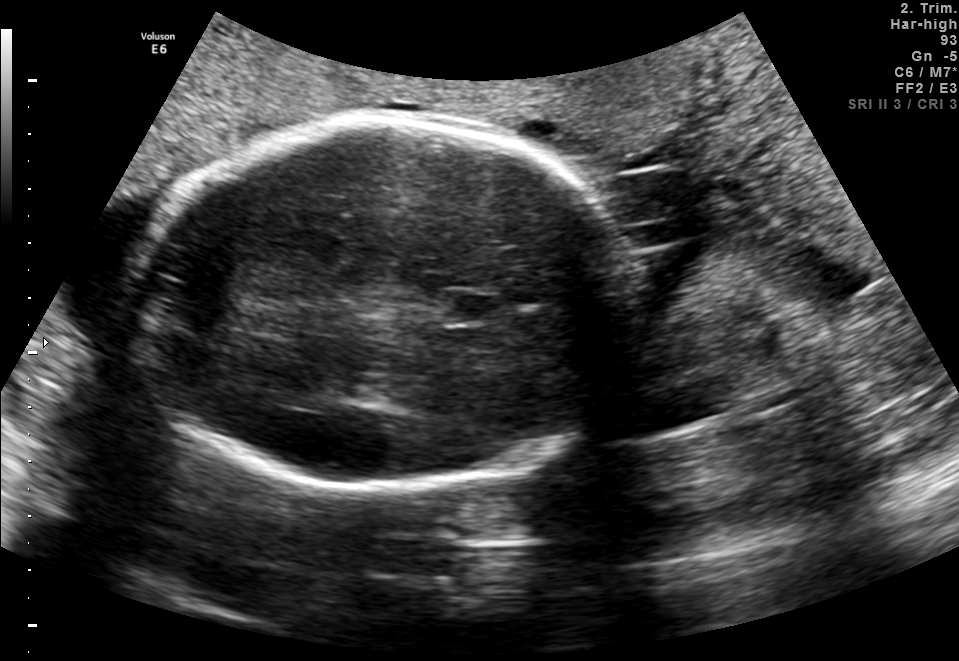
Fetal brain, trans-thalamic plane. Where is the cavum septum pellucidum?

CSP bounding box: [444,295,498,322]